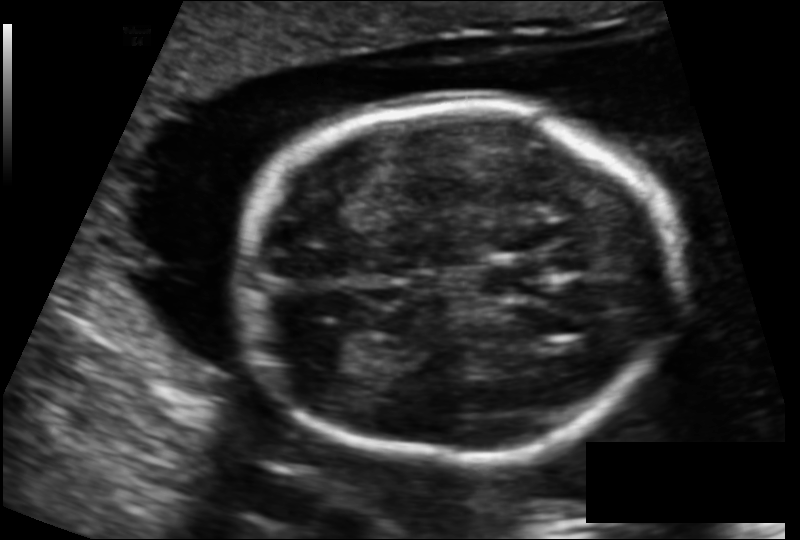
Estimate the fetal head circumference from this 2D ultrasound.

Head circumference: 166.7 mm (image width 104.4 mm).